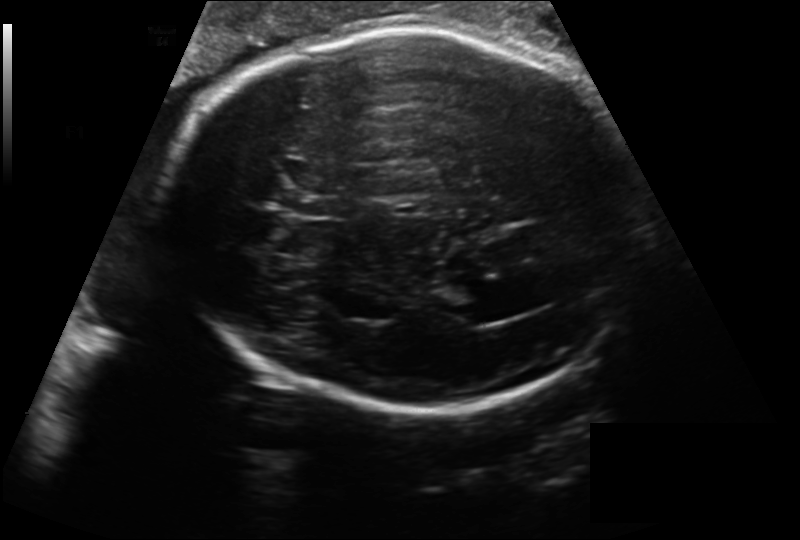
Estimate the fetal head circumference from this 2D ultrasound.

Head circumference: 296.4 mm (image width 174.3 mm).